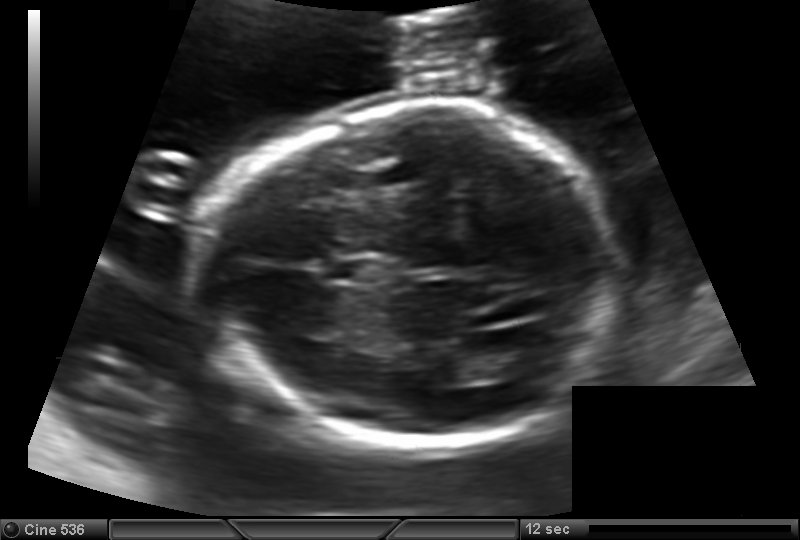
Estimate the fetal head circumference from this 2D ultrasound. Image width: 115.2 mm.

Head circumference: 183.1 mm.